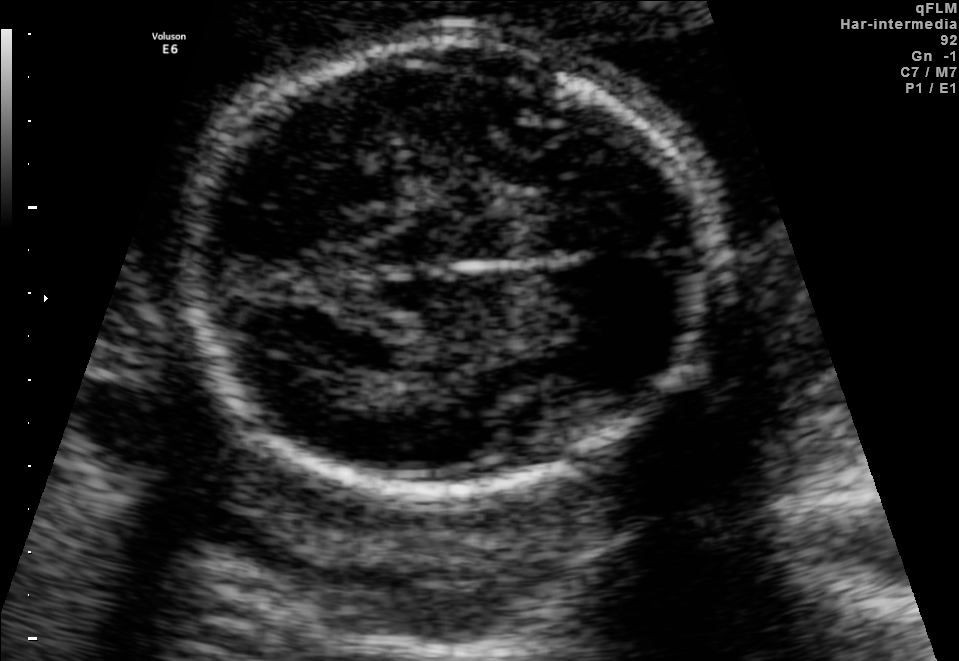
In this fetal brain, trans-thalamic plane, give bounding boxes for the head outline, cavum septum pellucidum (CSP), and lateral ventricle (LV), where visible.

Head: [181,44,714,489]